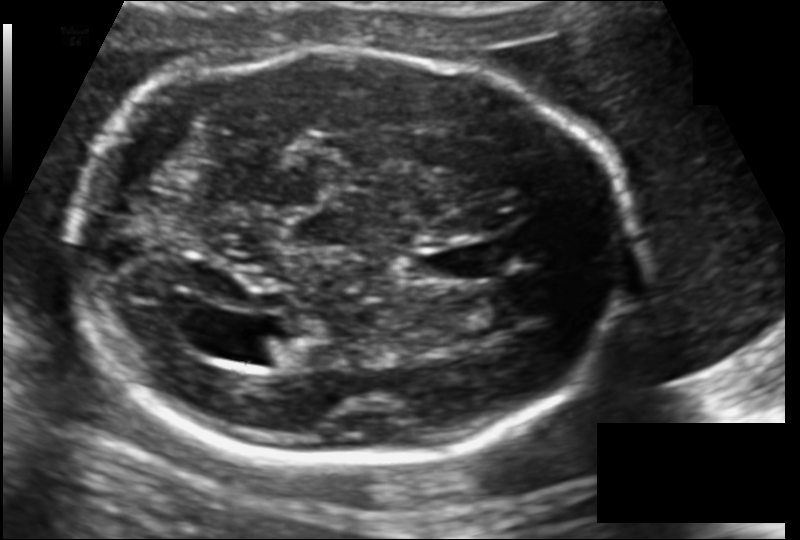
Fetal head ultrasound. Image width: 110.0 mm. Where is the cavum septum pellucidum?

CSP bounding box: [416,238,501,288]